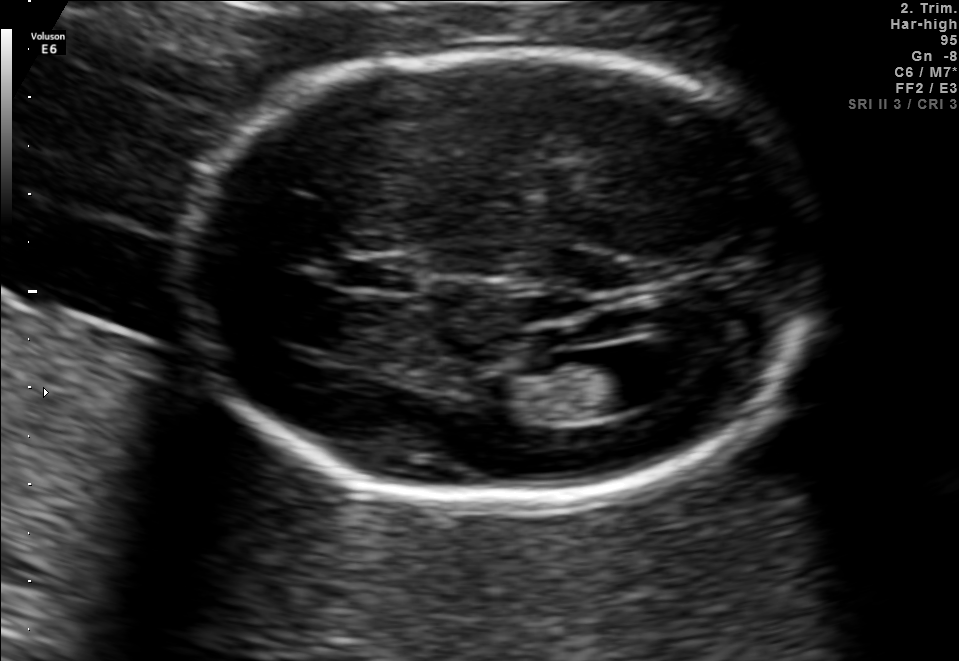
In this fetal brain, trans-ventricular plane, give the bounding box of the fetal head.

[174,44,823,507]